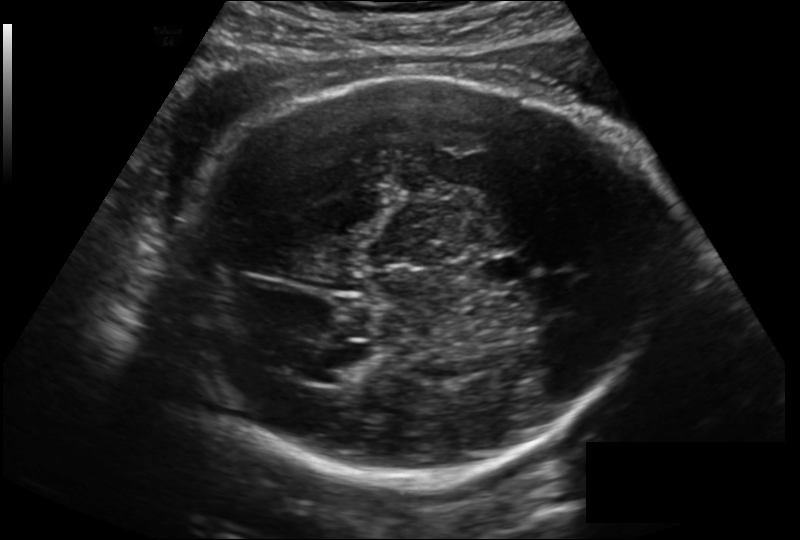
Estimate the fetal head circumference from this 2D ultrasound. Image width: 159.3 mm.

Head circumference: 281.7 mm.